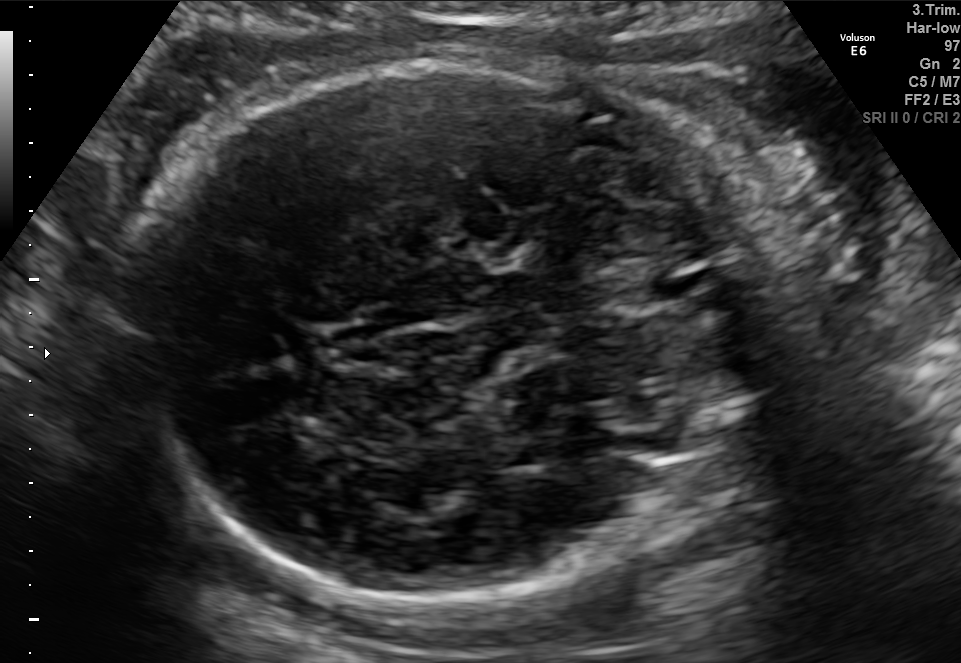
Fetal brain, trans-cerebellum plane. Where is the fetal head?

Head bounding box: [129,59,748,598]